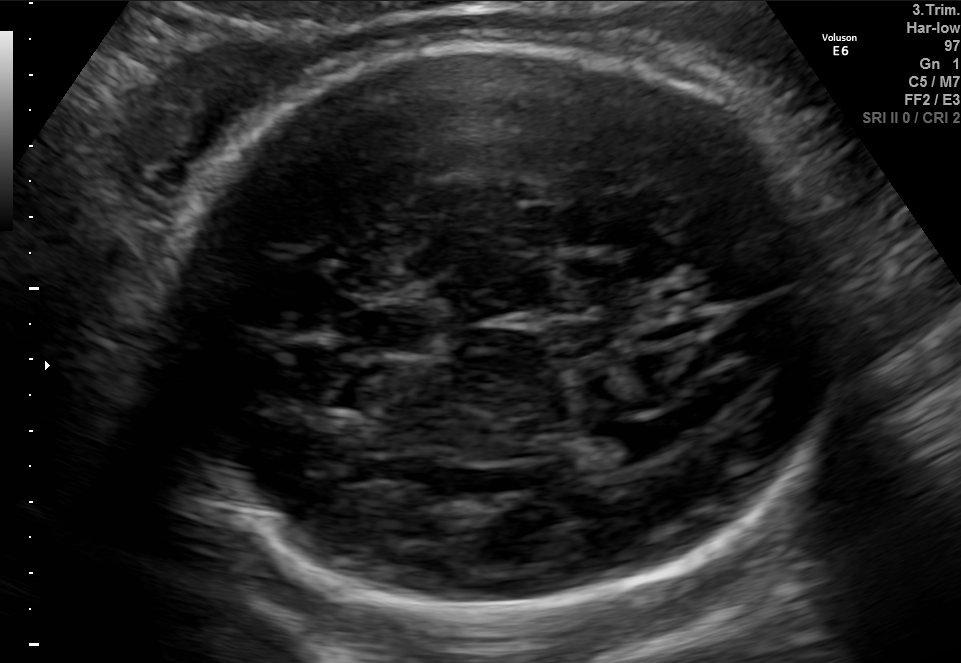
Fetal brain, trans-ventricular plane. Give [x1,y1,x2,y2] bounding boxes for each visible structure among: fetal head, CSP, LV.

Head: [144,38,867,617]
CSP: [360,306,433,354]
Lateral ventricle: [598,410,688,473]